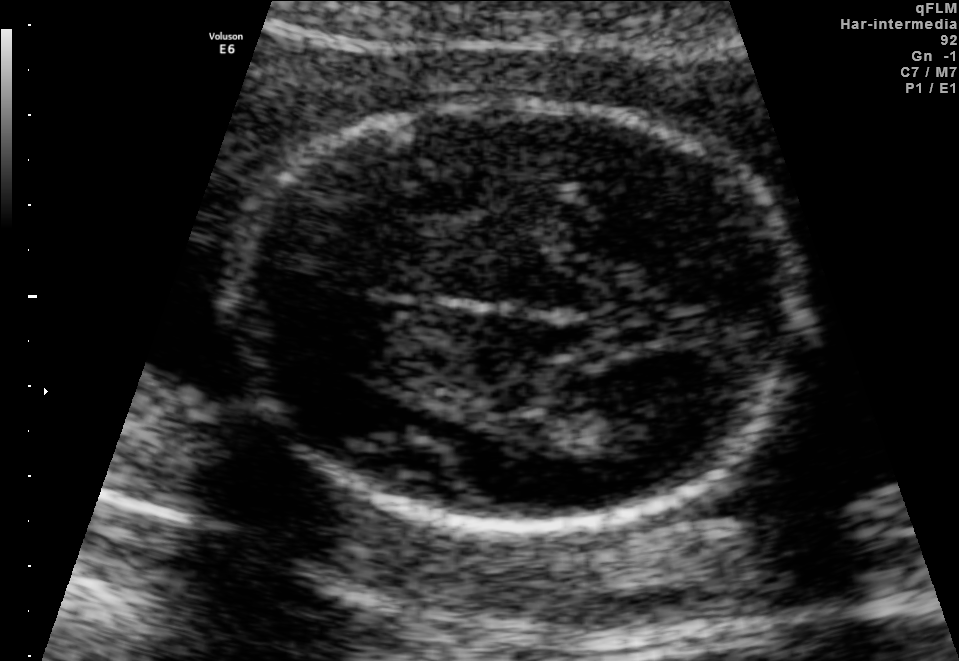
Fetal brain, trans-thalamic plane. Locate the fetal head and, if visible, the cavum septum pellucidum (CSP) and lateral ventricle (LV). Give bounding boxes as [x1,y1,x2,y2].

Head: [231,98,802,527]
Lateral ventricle: [575,395,690,463]